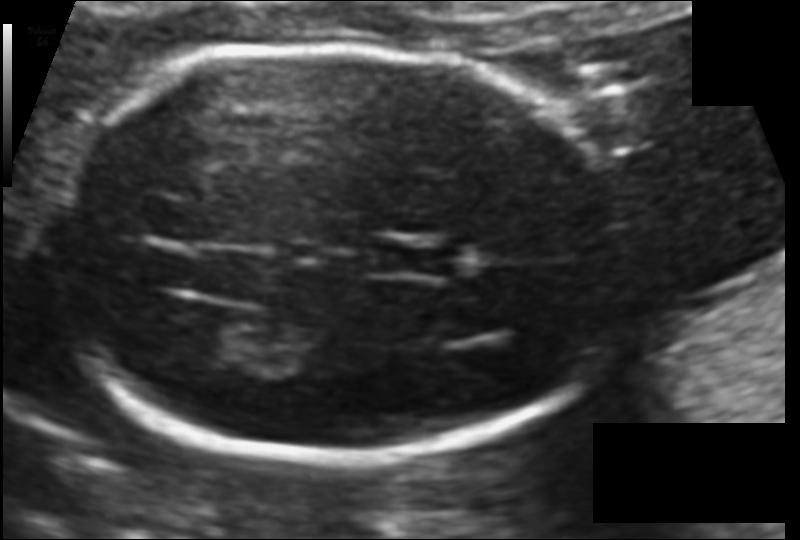
In this fetal head ultrasound, give the bounding box of the cavum septum pellucidum. Image width: 78.8 mm.

[383,242,456,278]